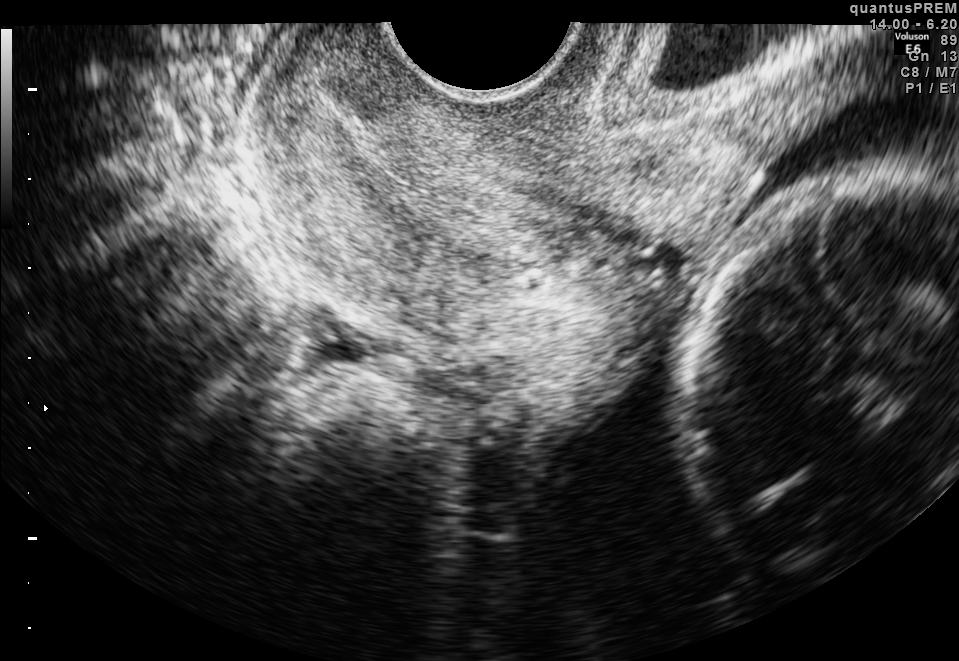
Classify this ultrasound image as one of these — fetal abdomen, fetal brain, fetal femur, fetal thorax, maternal cervix, or other. If it's fetal brain and one of the three standard brain planes (trans-thalamic, trans-cerebellum, trans-ventricular), name which.

Maternal cervix